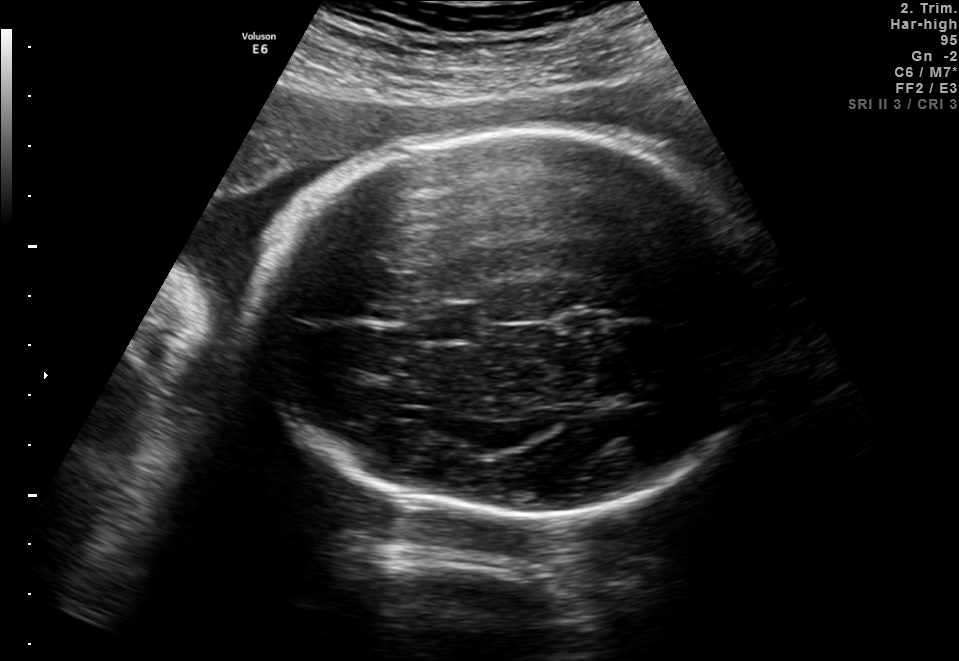
Fetal brain, trans-thalamic plane. Where is the cavum septum pellucidum?

CSP bounding box: [419,304,479,339]